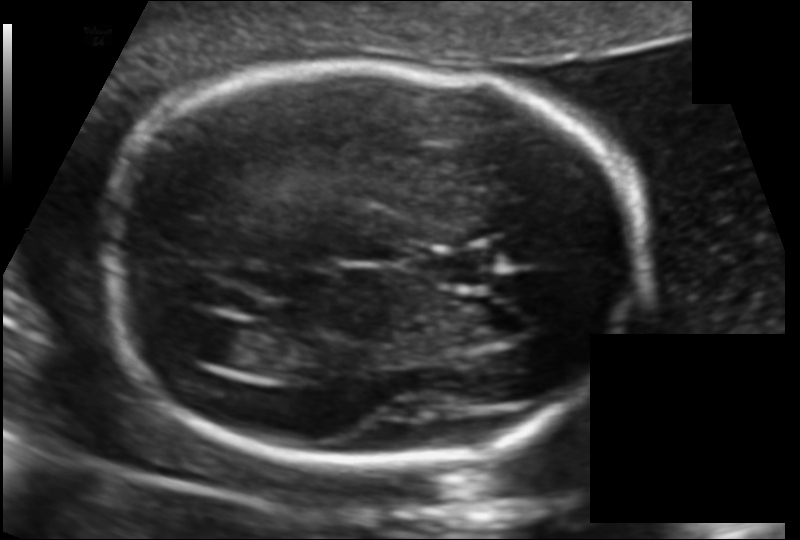
Measure the fetal head circumference shown in this ultrasound image. Image width: 93.9 mm.

Head circumference: 180.9 mm.